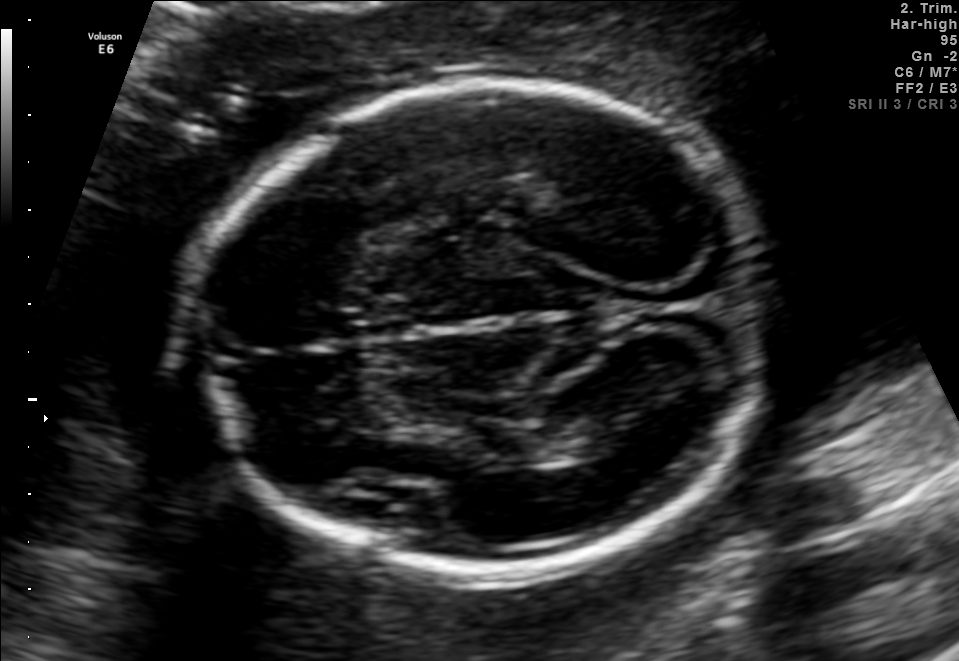
Fetal brain, trans-thalamic plane. Locate the fetal head.

Head: [194,82,777,563]